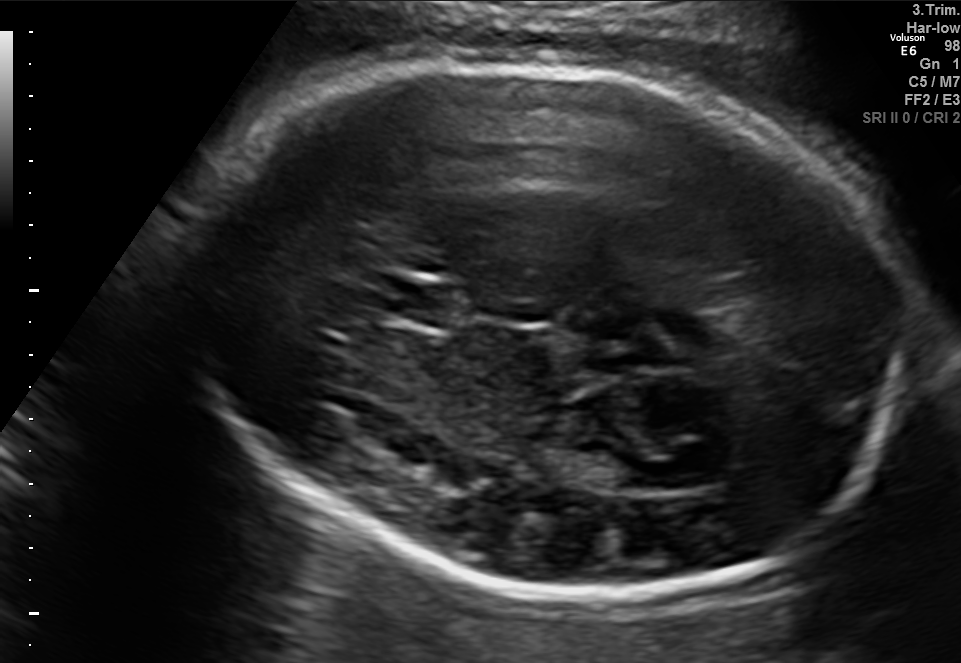
In this fetal brain, trans-thalamic plane, give the bounding box of the fetal head.

[178,62,927,593]